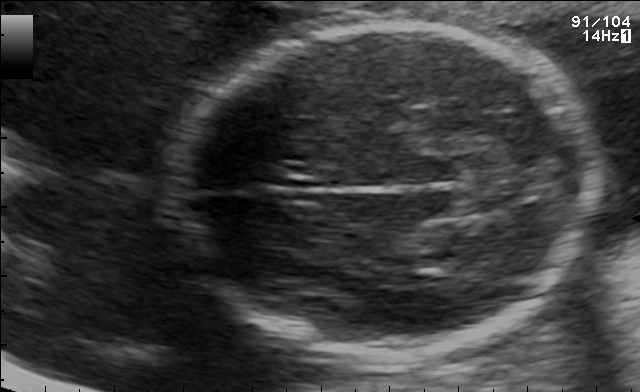
In this fetal brain, trans-thalamic plane, give the bounding box of the fetal head.

[169,22,599,356]